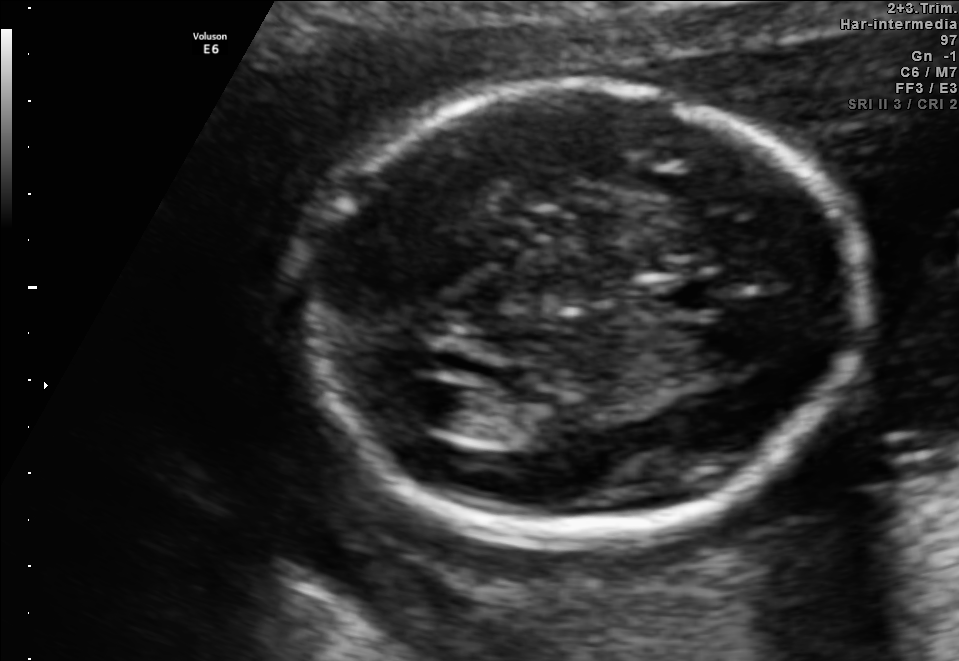
Fetal brain, trans-ventricular plane. Locate the fetal head.

Head: [279,72,876,553]